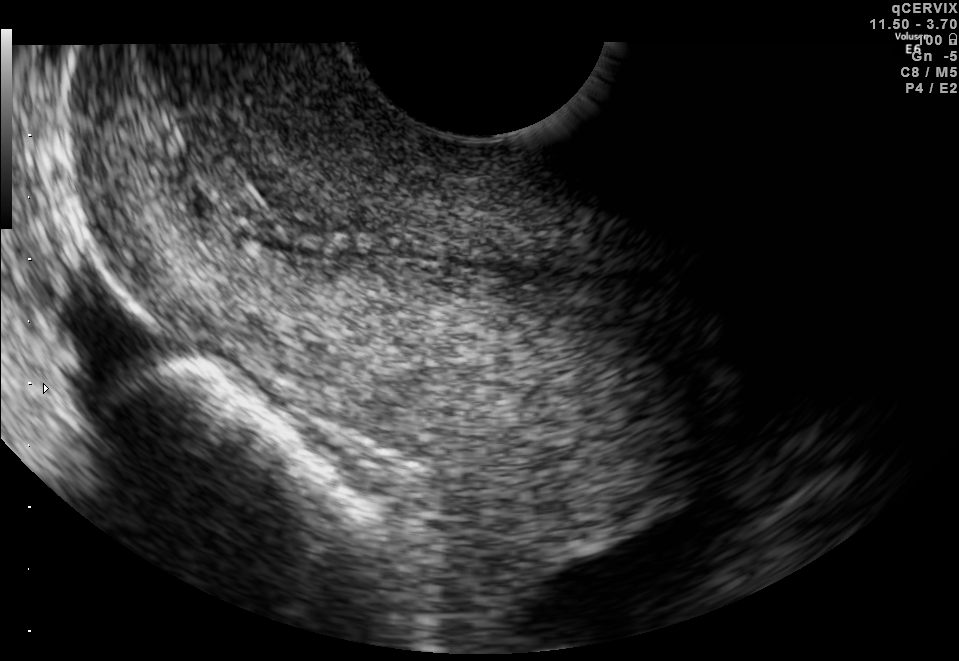
This is a 2D ultrasound frame. Does it show fetal abdomen, fetal brain, fetal femur, fetal thorax, maternal cervix, or other? If it's fetal brain and one of the three standard brain planes (trans-thalamic, trans-cerebellum, trans-ventricular), name which.

Maternal cervix